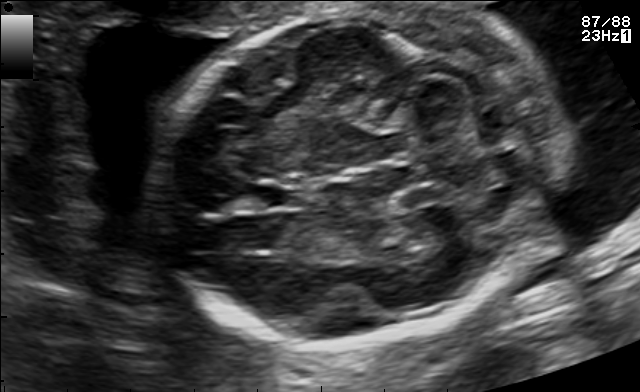
In this fetal brain, trans-cerebellum plane, give the bounding box of the fetal head.

[153,9,564,345]